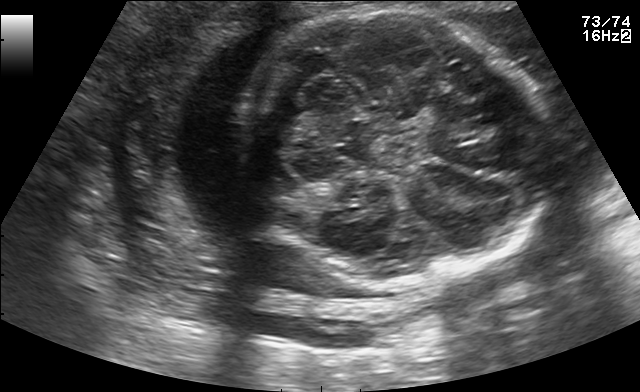
In this fetal brain, trans-thalamic plane, give the bounding box of the fetal head.

[230,7,552,283]